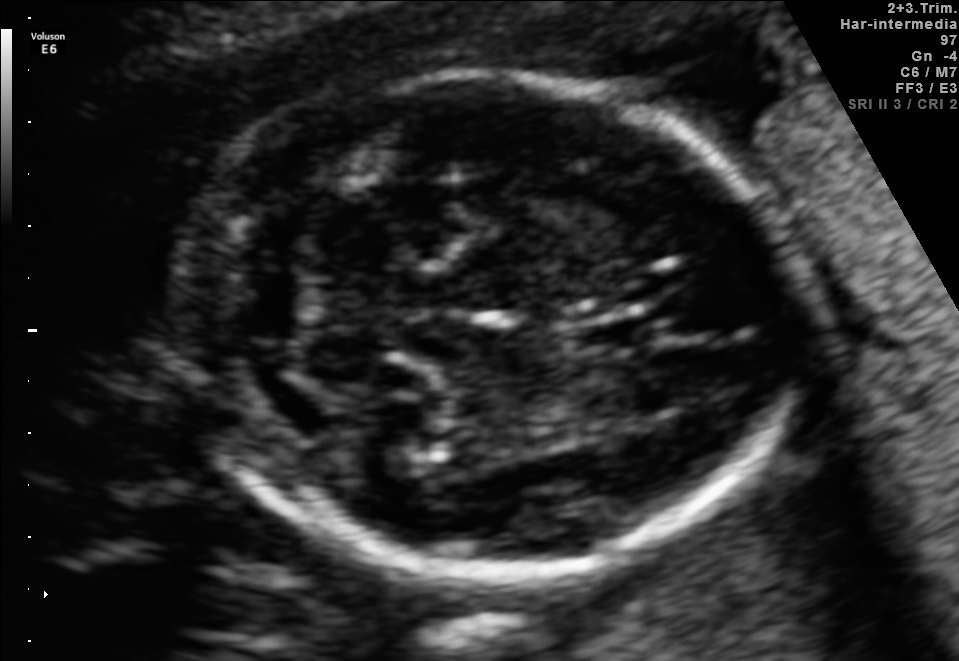
Fetal brain, trans-cerebellum plane. Locate the cavum septum pellucidum.

CSP: [565,305,656,365]